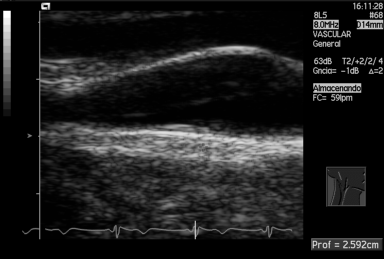
Which standard ultrasound plane is shown: fetal abdomen, fetal brain, fetal femur, fetal thorax, maternal cervix, or other? If it's fetal brain and one of the three standard brain planes (trans-thalamic, trans-cerebellum, trans-ventricular), name which.

Other